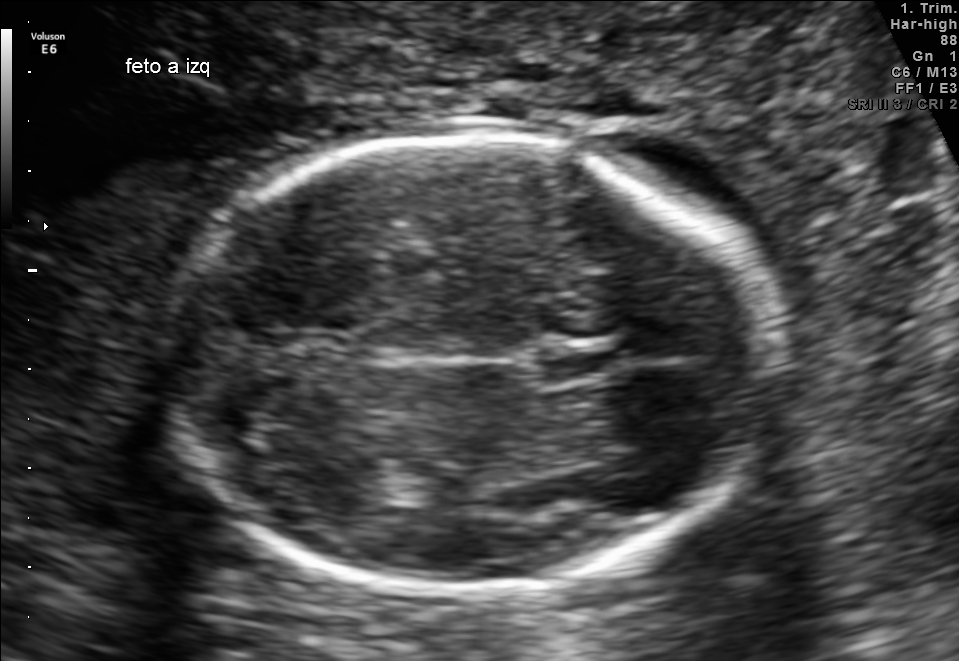
Fetal brain, trans-thalamic plane. Locate the fetal head.

Head: [163,137,780,590]